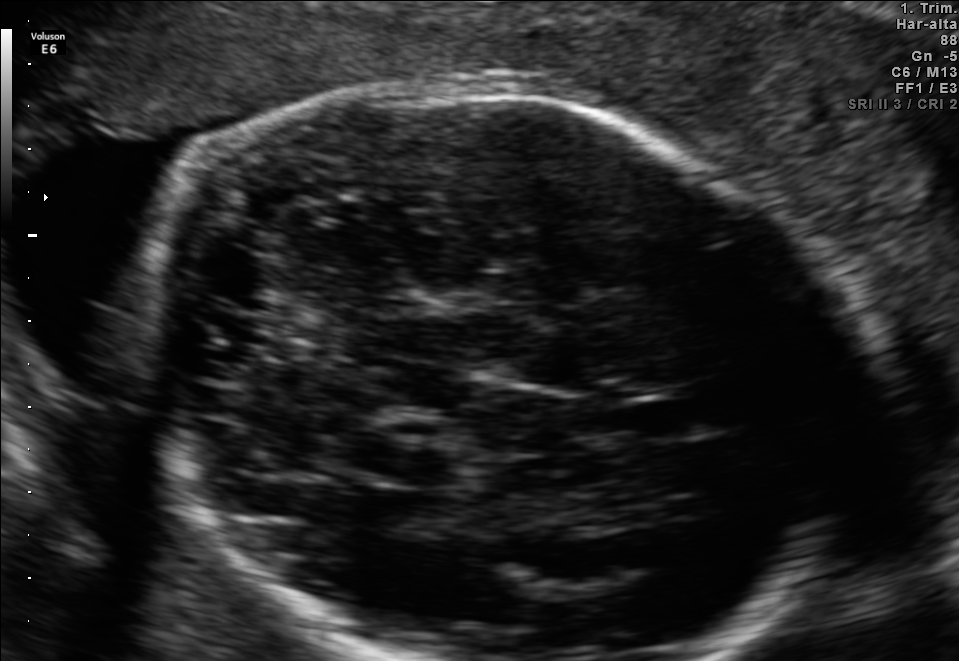
Fetal brain, trans-thalamic plane. Locate the fetal head and, if visible, the cavum septum pellucidum (CSP) and lateral ventricle (LV). Give bounding boxes as [x1,y1,x2,y2].

Head: [131,72,838,657]